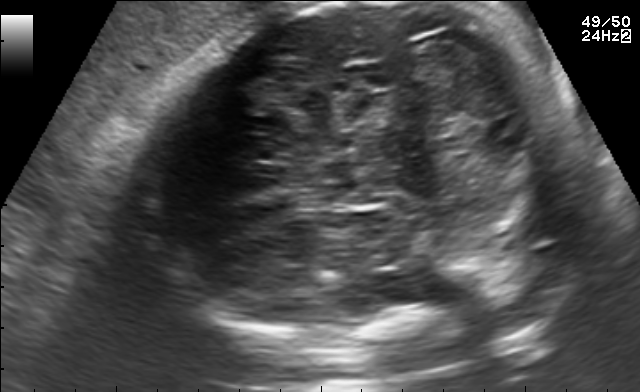
In this fetal brain, trans-cerebellum plane, give bounding boxes for the head outline, cavum septum pellucidum (CSP), and lateral ventricle (LV), where visible.

Head: [135,1,587,345]